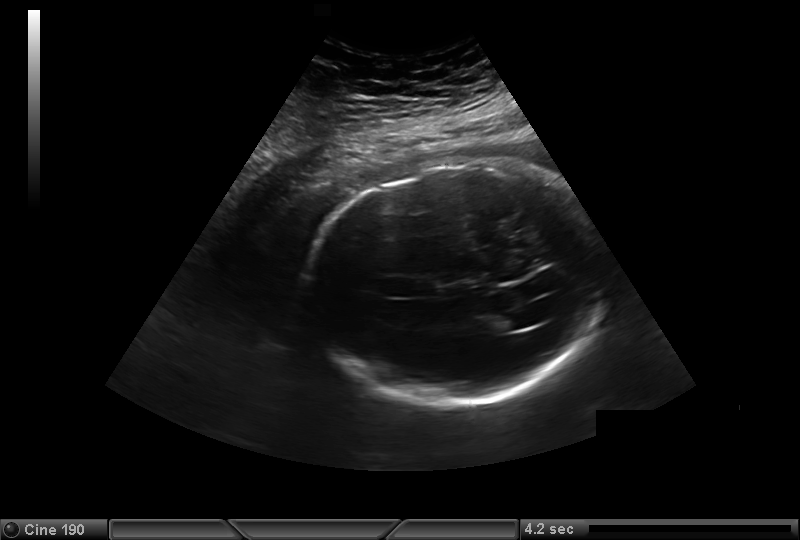
Fetal head ultrasound. Image width: 258.3 mm. Locate the fetal head and, if visible, the cavum septum pellucidum (CSP) and lateral ventricle (LV). Give bounding boxes as [x1,y1,x2,y2].

Head: [306,164,607,405]
Lateral ventricle: [489,309,527,334]